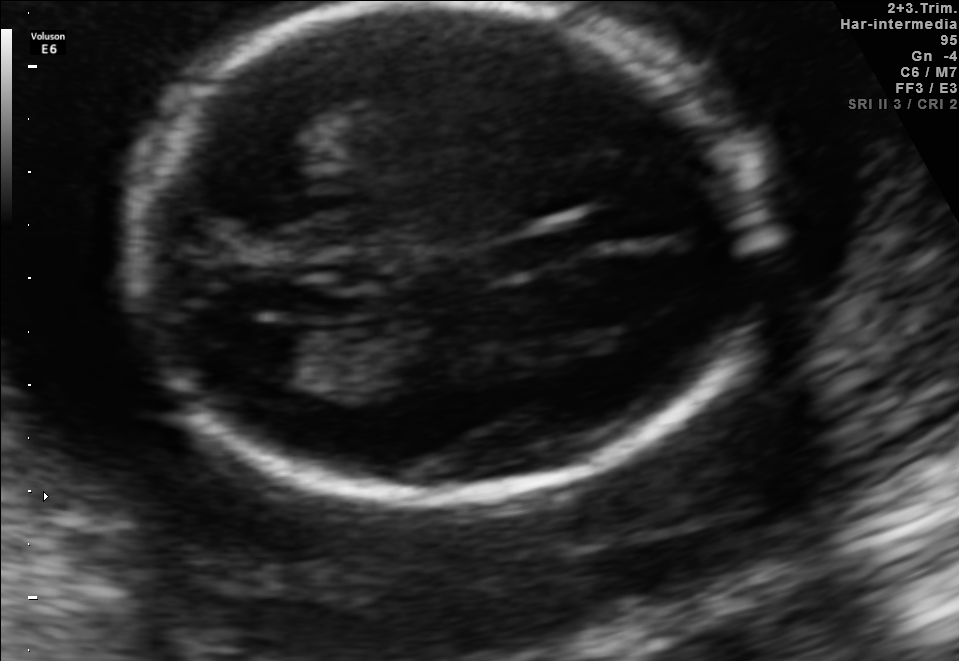
Fetal brain, trans-ventricular plane. Locate the lateral ventricle.

Lateral ventricle: [222,319,311,380]